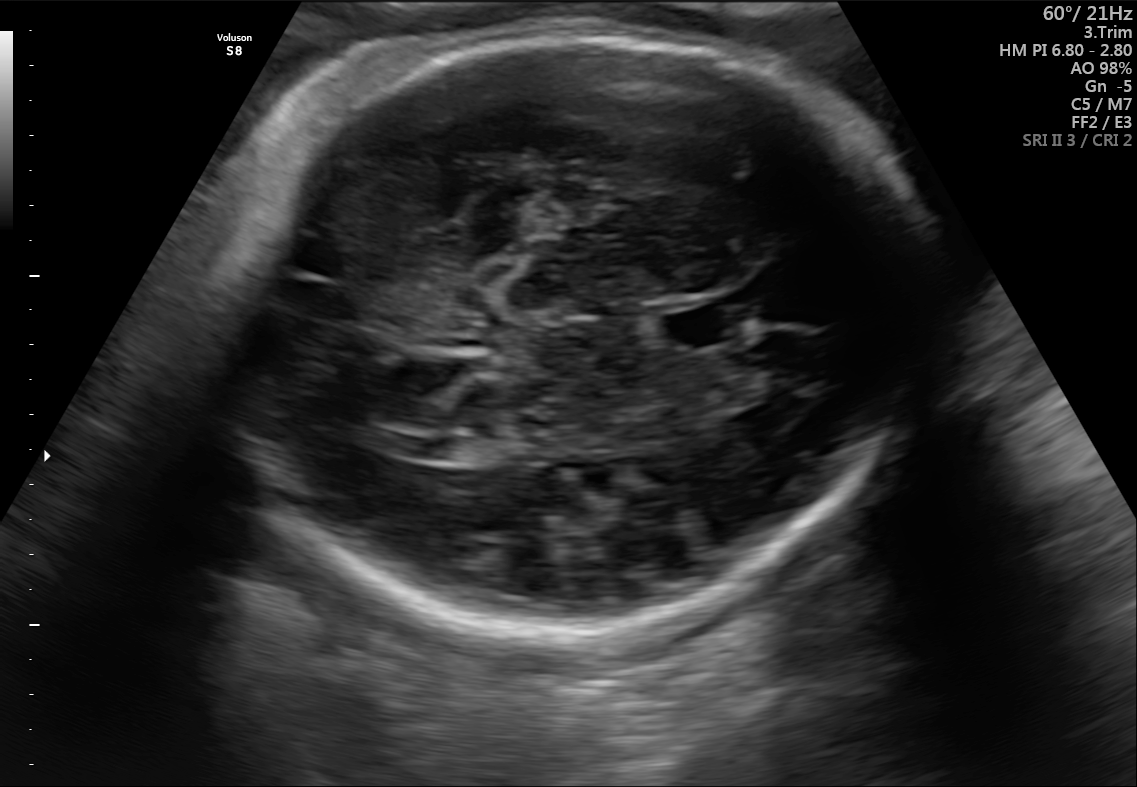
Fetal brain, trans-thalamic plane. Locate the lateral ventricle.

Lateral ventricle: [417,437,489,461]